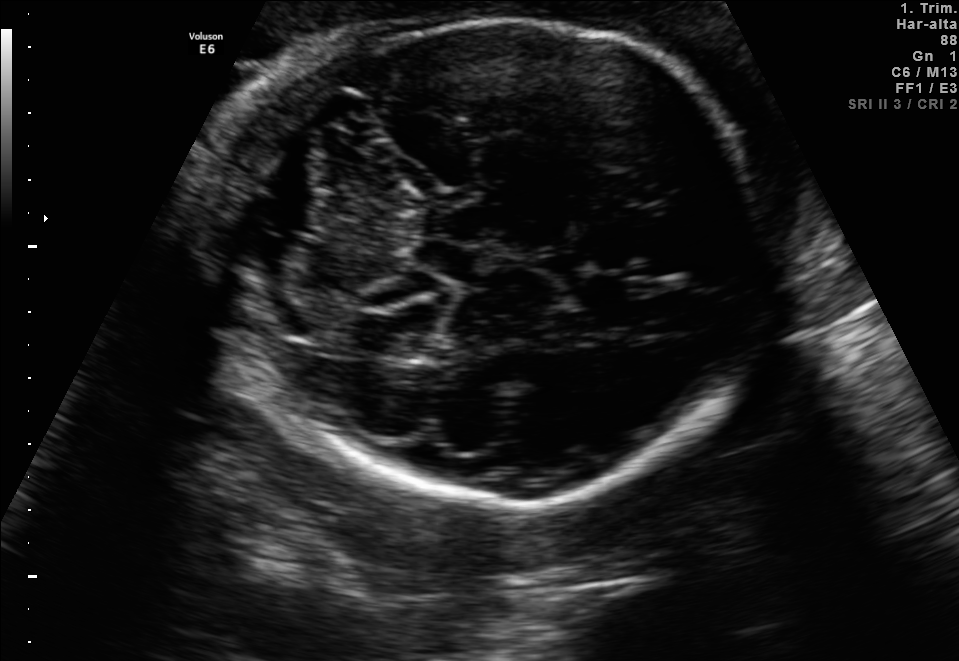
Fetal brain, trans-cerebellum plane. Locate the fetal head.

Head: [214,18,769,507]